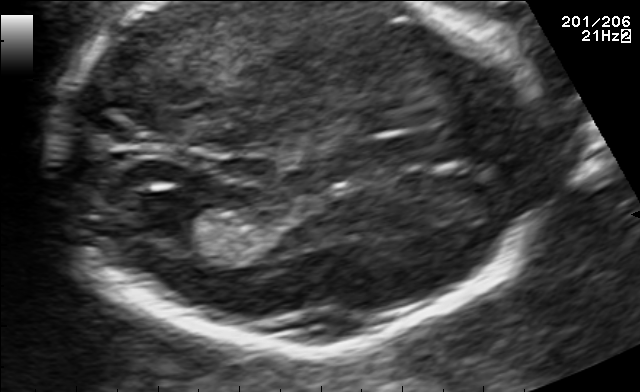
In this fetal brain, trans-thalamic plane, give the bounding box of the lateral ventricle.

[135,197,219,247]